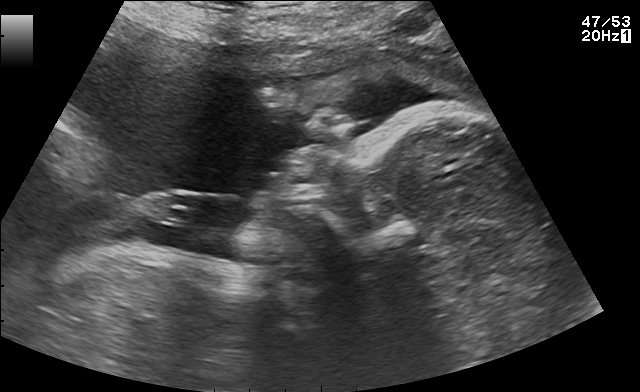
Identify the standard plane in this ultrasound image: fetal abdomen, fetal brain, fetal femur, fetal thorax, maternal cervix, or other. If it's fetal brain and one of the three standard brain planes (trans-thalamic, trans-cerebellum, trans-ventricular), name which.

Other